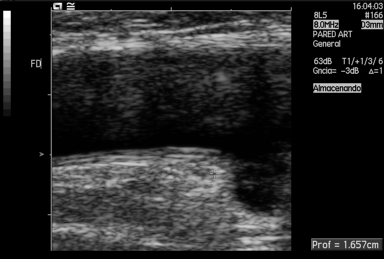
Which standard ultrasound plane is shown: fetal abdomen, fetal brain, fetal femur, fetal thorax, maternal cervix, or other? If it's fetal brain and one of the three standard brain planes (trans-thalamic, trans-cerebellum, trans-ventricular), name which.

Other